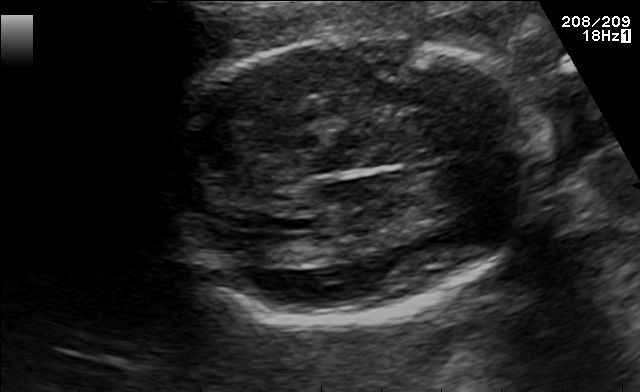
In this fetal brain, trans-thalamic plane, give the bounding box of the lateral ventricle.

[246,234,314,264]